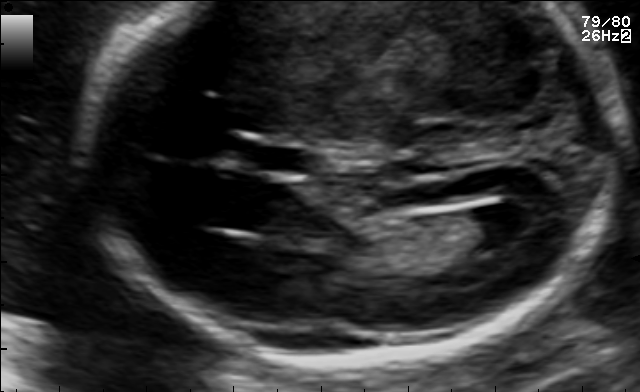
Fetal brain, trans-ventricular plane. Where is the cavum septum pellucidum?

CSP bounding box: [251,144,311,174]